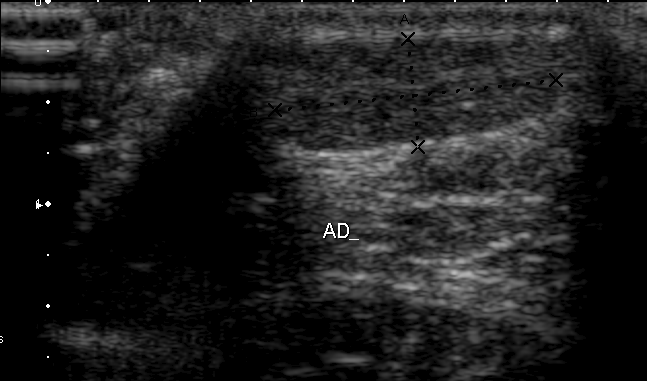
Which standard ultrasound plane is shown: fetal abdomen, fetal brain, fetal femur, fetal thorax, maternal cervix, or other? If it's fetal brain and one of the three standard brain planes (trans-thalamic, trans-cerebellum, trans-ventricular), name which.

Other